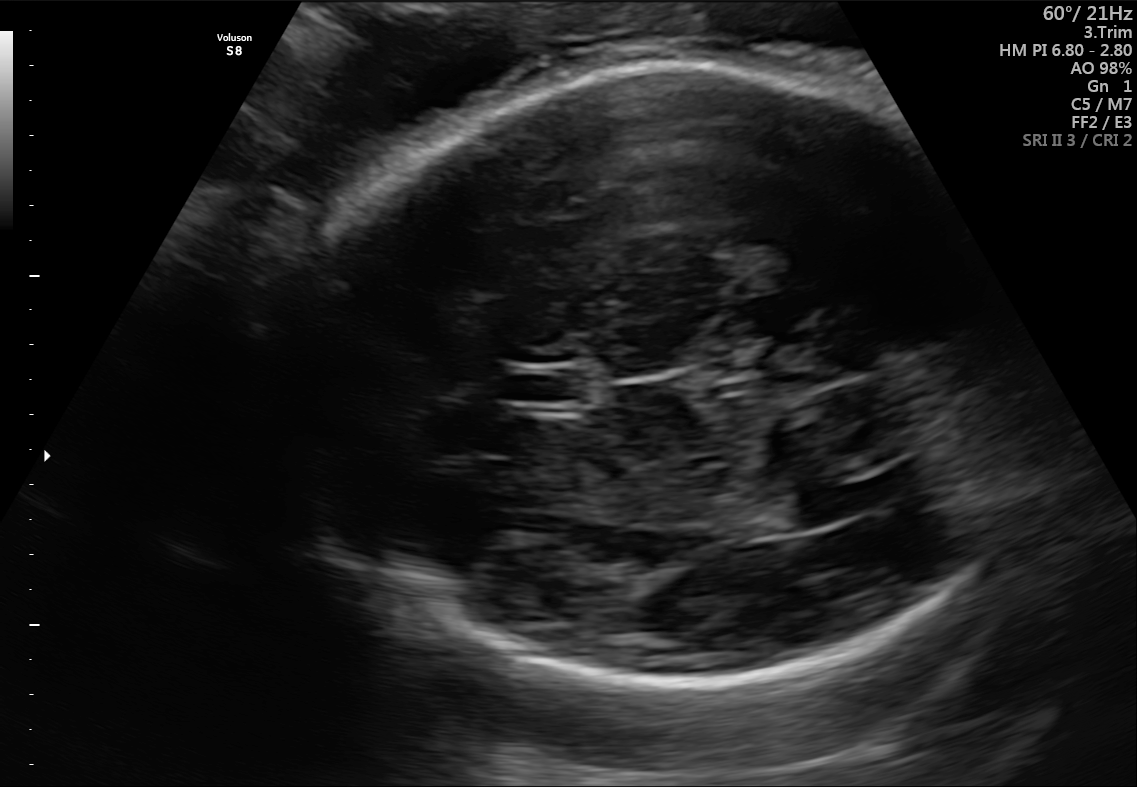
In this fetal brain, trans-thalamic plane, give the bounding box of the lateral ventricle.

[766,472,877,536]